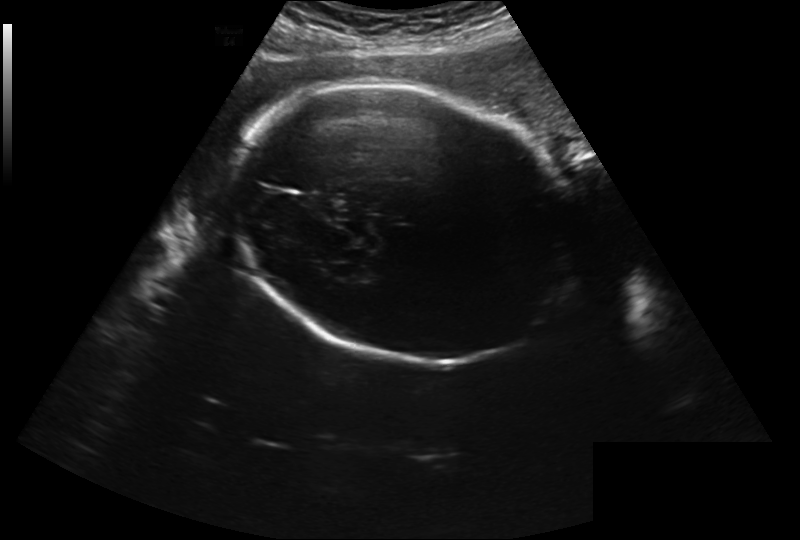
Fetal head ultrasound. Image width: 223.8 mm. Locate the fetal head and, if visible, the cavum septum pellucidum (CSP) and lateral ventricle (LV). Give bounding boxes as [x1,y1,x2,y2].

Head: [231,84,577,361]